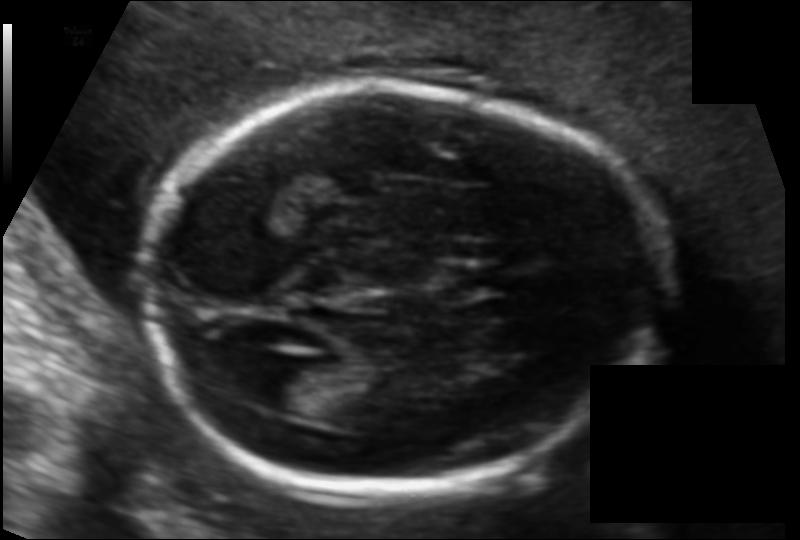
Estimate the fetal head circumference from this 2D ultrasound. Image width: 88.8 mm.

Head circumference: 165.6 mm.